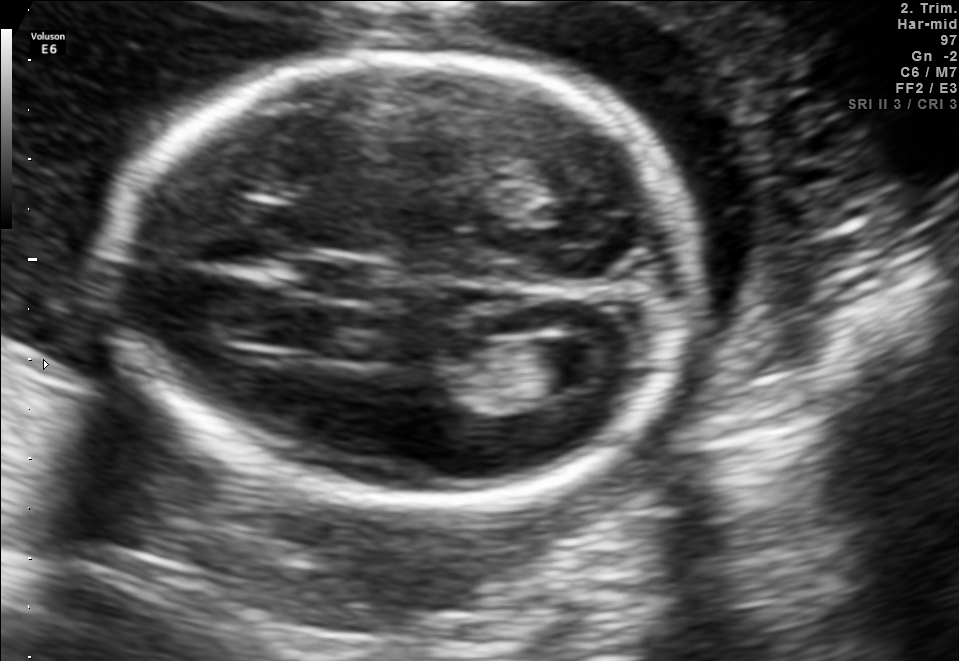
Fetal brain, trans-ventricular plane. Locate the fetal head.

Head: [94,44,711,521]